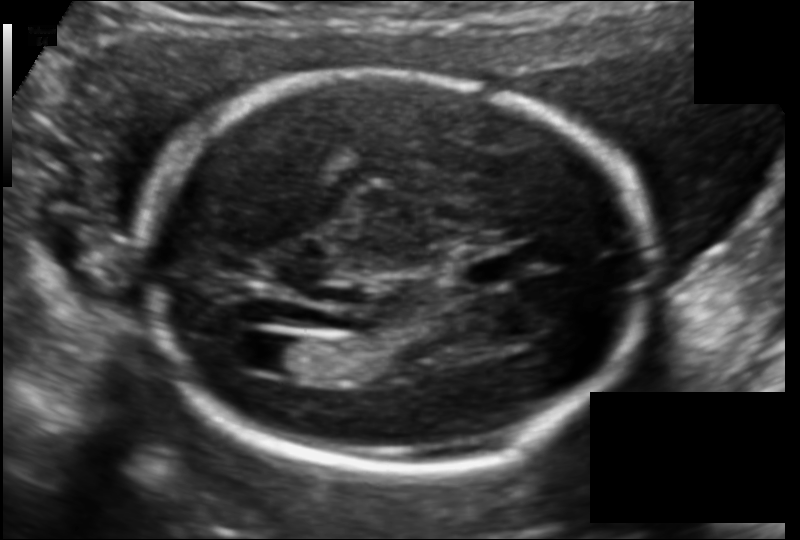
From this fetal ultrasound, estimate the head circumference (image width 97.5 mm).

Head circumference: 177.8 mm.